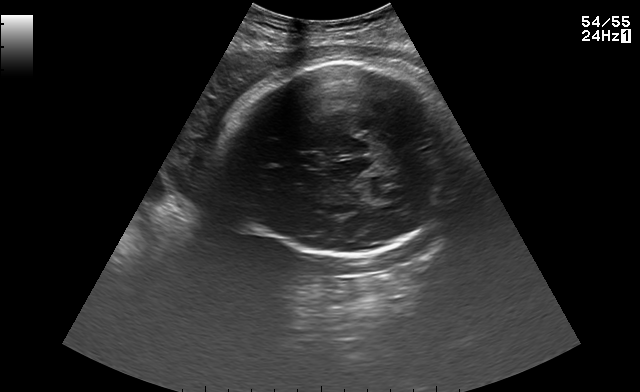
In this fetal brain, trans-thalamic plane, give the bounding box of the cavum septum pellucidum.

[293,154,317,167]